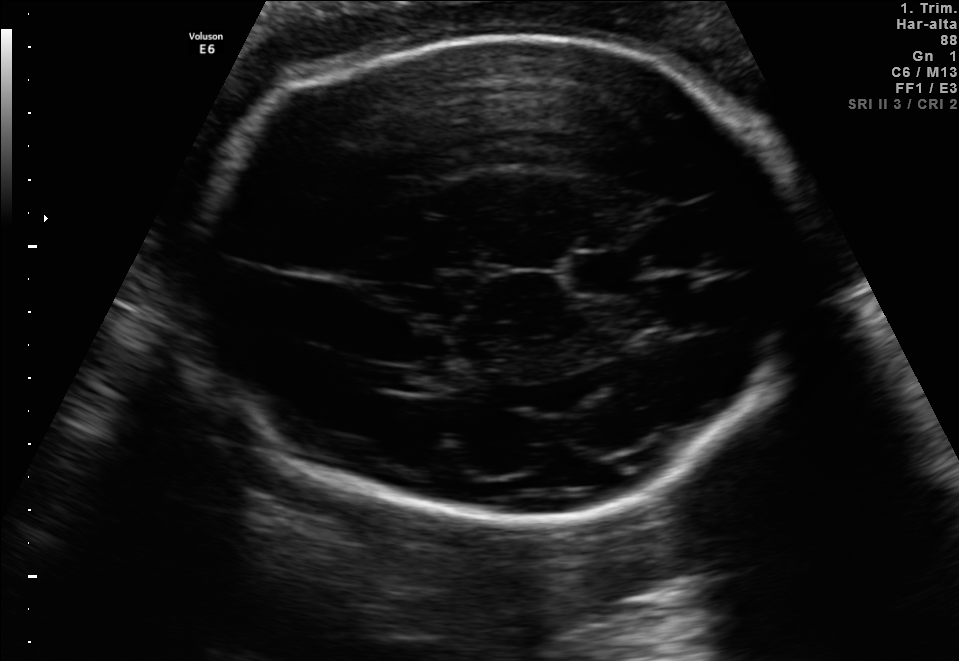
In this fetal brain, trans-thalamic plane, give bounding boxes for the head outline, cavum septum pellucidum (CSP), and lateral ventricle (LV), where visible.

Head: [193,33,804,518]
CSP: [574,254,638,292]
Lateral ventricle: [370,363,449,396]